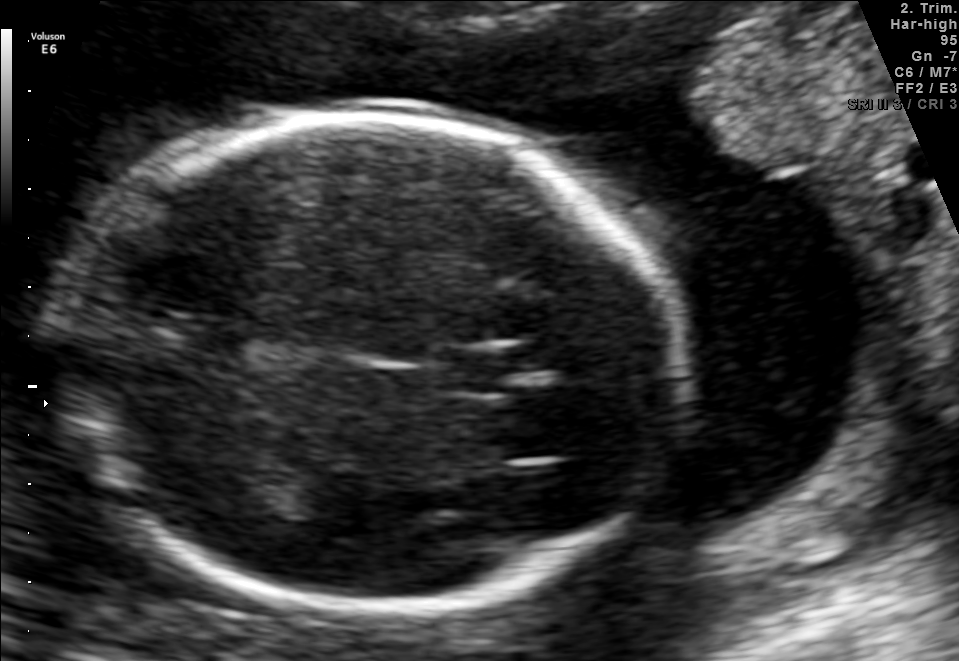
Fetal brain, trans-thalamic plane. Locate the fetal head.

Head: [63,119,684,612]